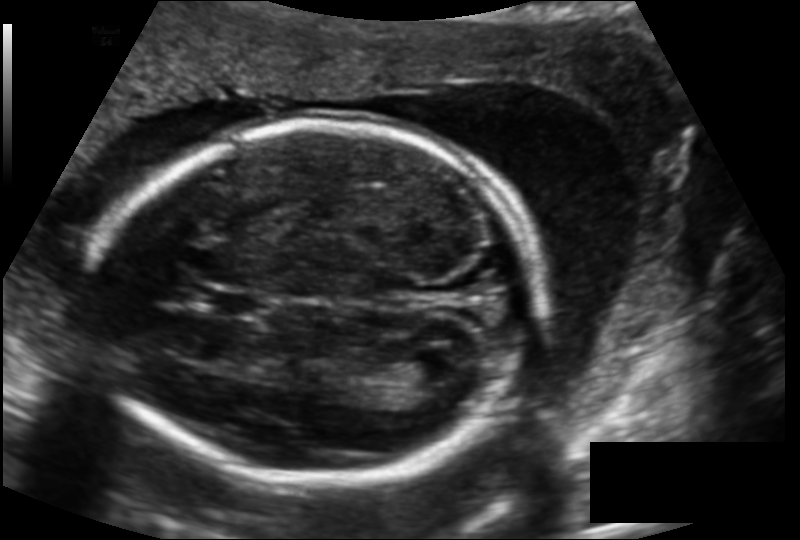
Fetal head ultrasound. Image width: 114.6 mm. Where is the fetal head?

Head bounding box: [93,122,535,485]